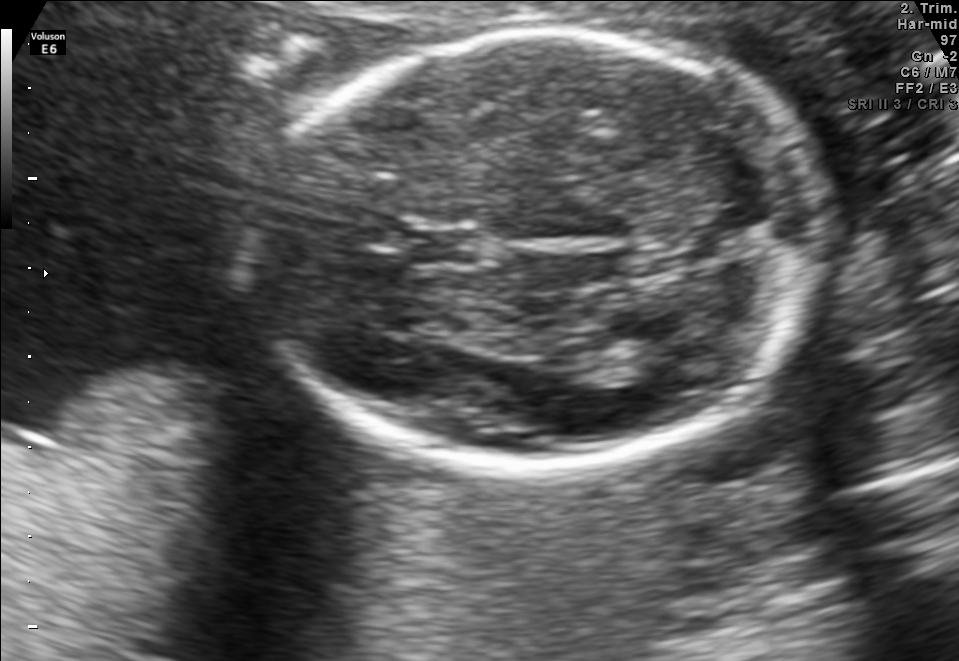
Classify this ultrasound image as one of these — fetal abdomen, fetal brain, fetal femur, fetal thorax, maternal cervix, or other. If it's fetal brain and one of the three standard brain planes (trans-thalamic, trans-cerebellum, trans-ventricular), name which.

Fetal brain (trans-thalamic plane)